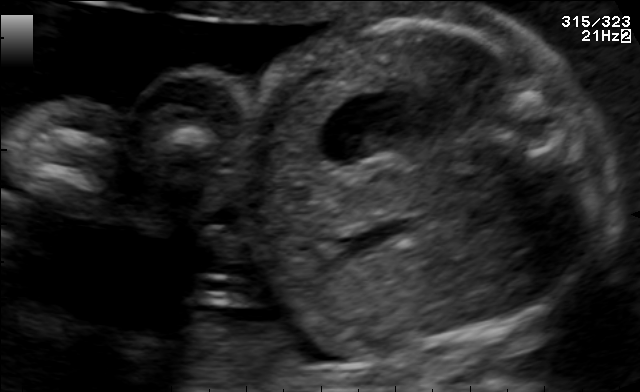
Identify the standard plane in this ultrasound image: fetal abdomen, fetal brain, fetal femur, fetal thorax, maternal cervix, or other. If it's fetal brain and one of the three standard brain planes (trans-thalamic, trans-cerebellum, trans-ventricular), name which.

Fetal abdomen